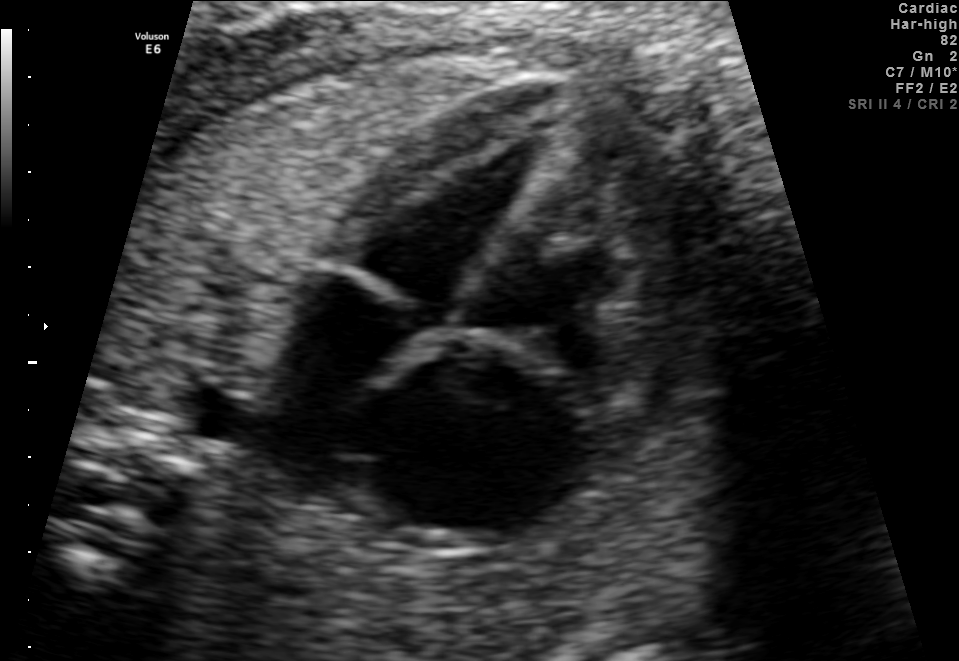
Identify the standard plane in this ultrasound image: fetal abdomen, fetal brain, fetal femur, fetal thorax, maternal cervix, or other. If it's fetal brain and one of the three standard brain planes (trans-thalamic, trans-cerebellum, trans-ventricular), name which.

Fetal thorax